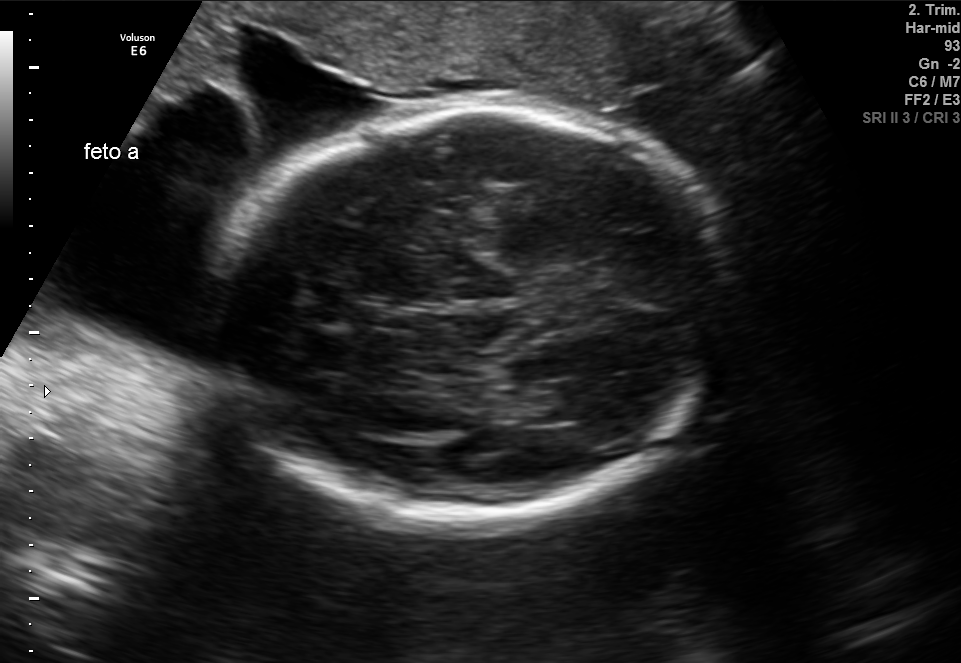
In this fetal brain, trans-thalamic plane, give the bounding box of the lateral ventricle.

[529,376,609,428]